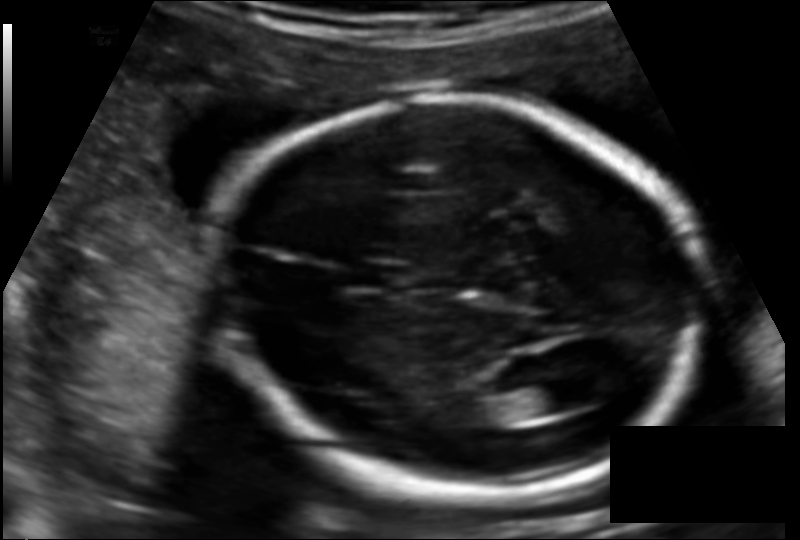
What is the fetal head circumference? Image width is 99.4 mm.

178.5 mm